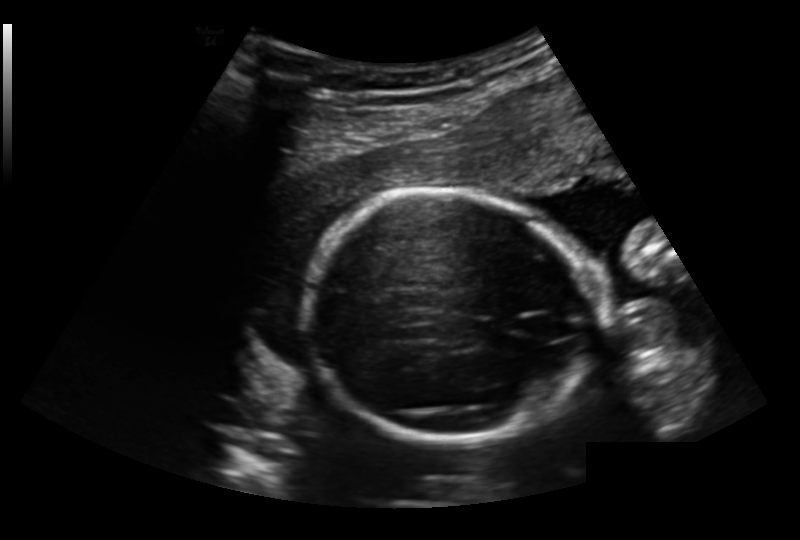
From this fetal ultrasound, estimate the head circumference (image width 152.5 mm).

Head circumference: 169.4 mm.